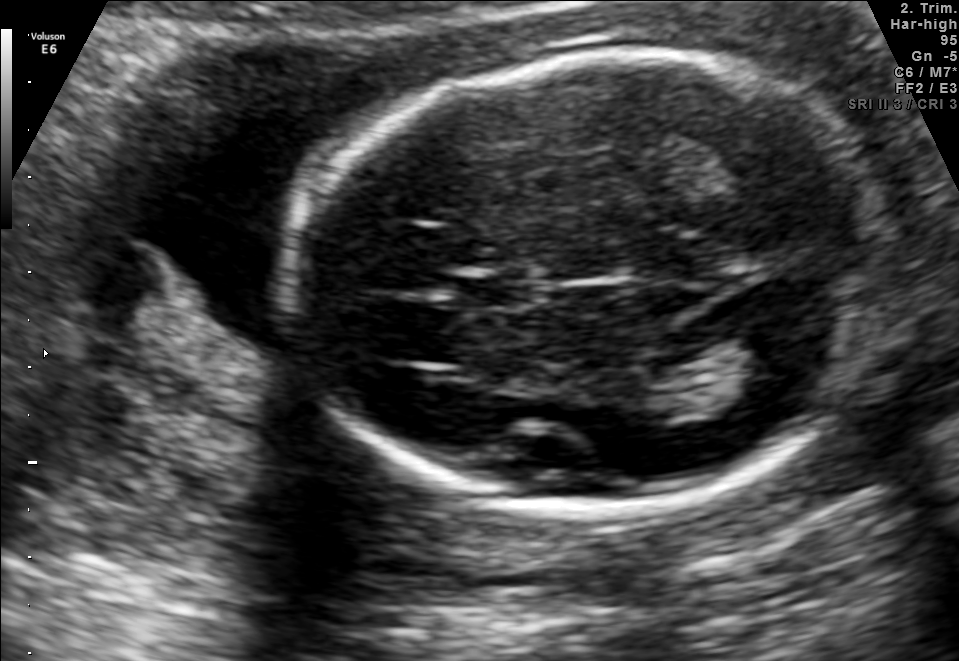
Fetal brain, trans-thalamic plane. Where is the fetal head?

Head bounding box: [290,53,885,518]